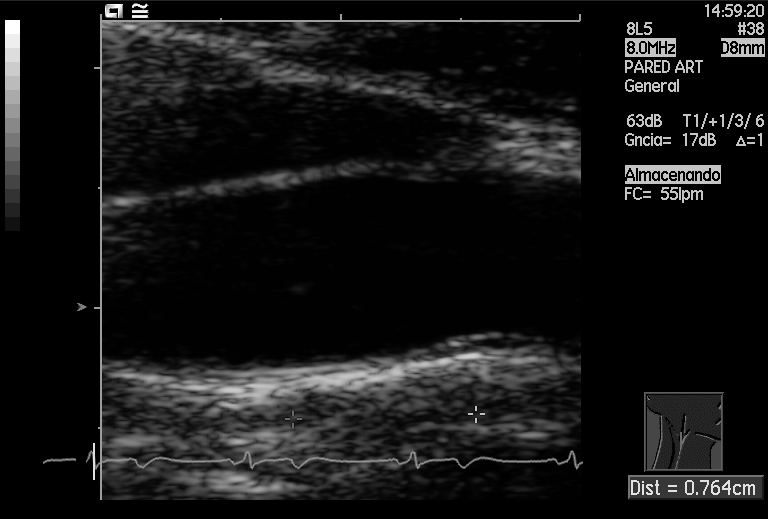
Classify this ultrasound image as one of these — fetal abdomen, fetal brain, fetal femur, fetal thorax, maternal cervix, or other. If it's fetal brain and one of the three standard brain planes (trans-thalamic, trans-cerebellum, trans-ventricular), name which.

Other